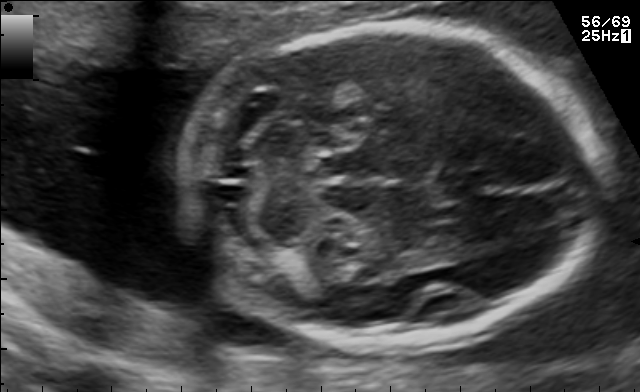
In this fetal brain, trans-cerebellum plane, give bounding boxes for the head outline, cavum septum pellucidum (CSP), and lateral ventricle (LV), where visible.

Head: [184,23,606,342]
CSP: [429,162,497,208]